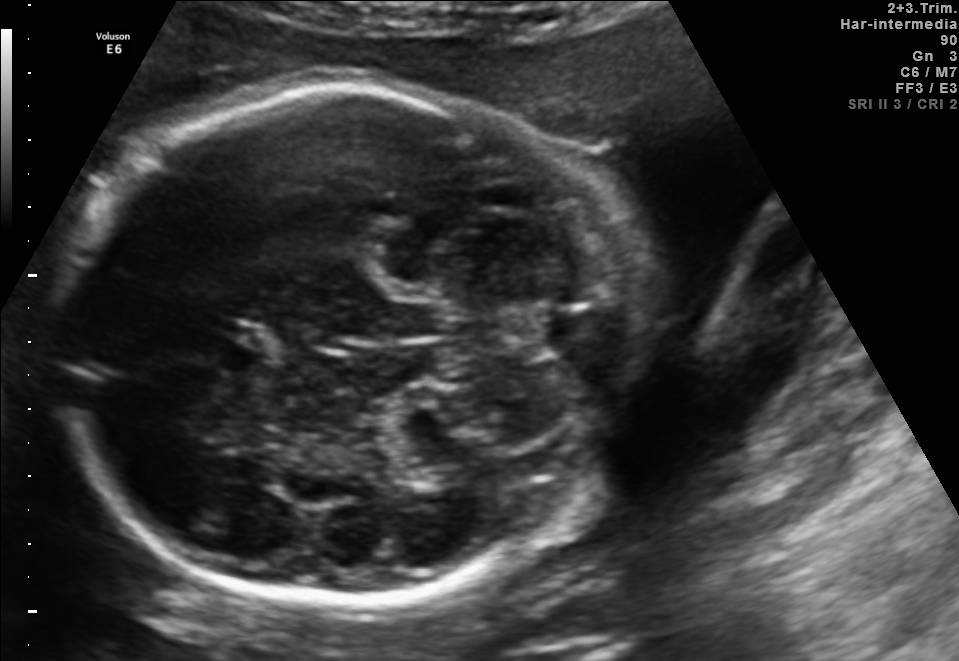
Fetal brain, trans-cerebellum plane. Where is the fetal head?

Head bounding box: [51,85,616,608]